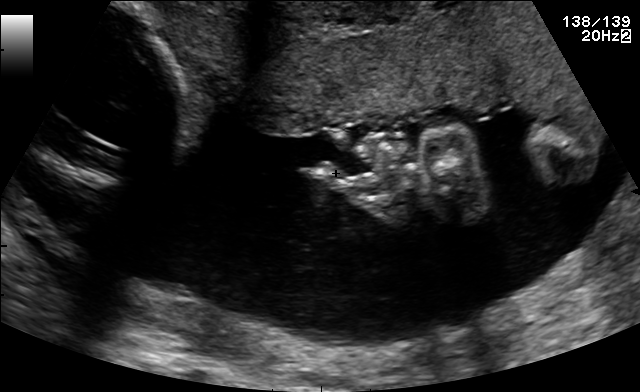
Identify the standard plane in this ultrasound image: fetal abdomen, fetal brain, fetal femur, fetal thorax, maternal cervix, or other. If it's fetal brain and one of the three standard brain planes (trans-thalamic, trans-cerebellum, trans-ventricular), name which.

Other